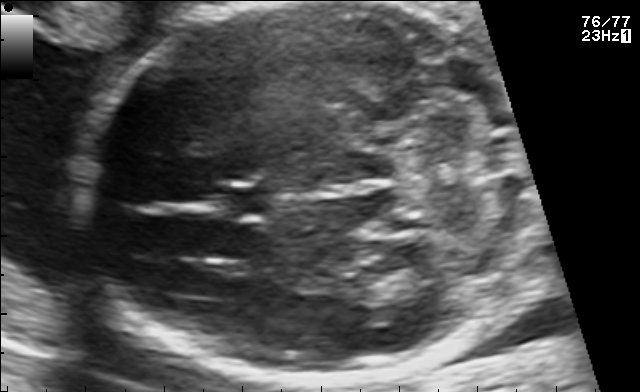
Fetal brain, trans-cerebellum plane. Where is the fetal head?

Head bounding box: [80,3,527,382]